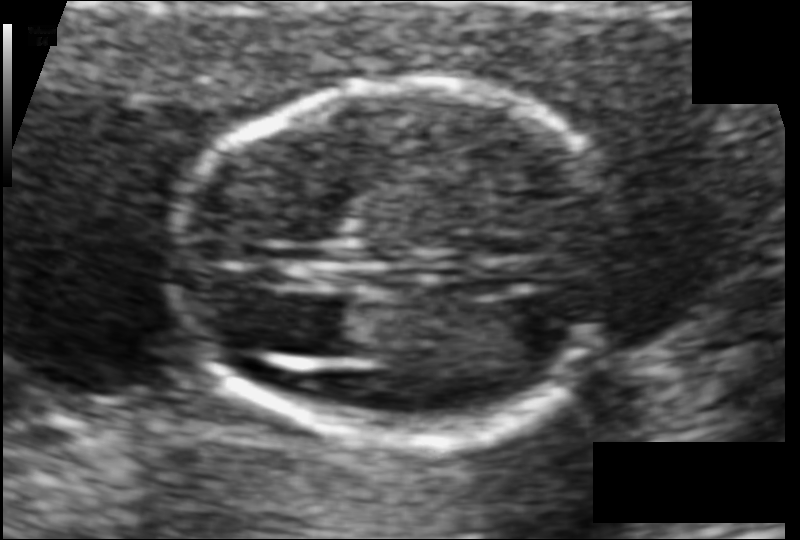
Estimate the fetal head circumference from this 2D ultrasound. Image width: 61.4 mm.

Head circumference: 100.7 mm.